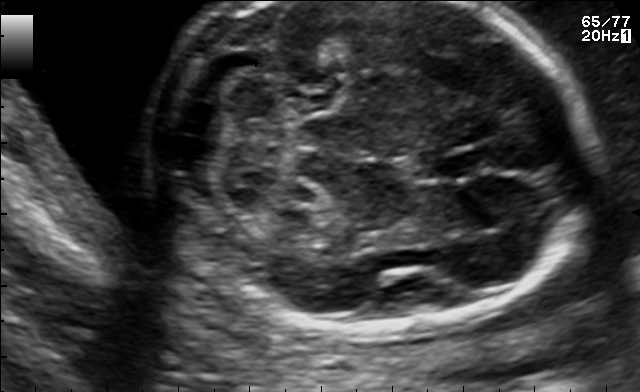
Fetal brain, trans-cerebellum plane. Give [x1,y1,x2,y2] bounding boxes for each visible structure among: fetal head, CSP, LV.

Head: [148,2,595,336]
CSP: [432,143,494,185]